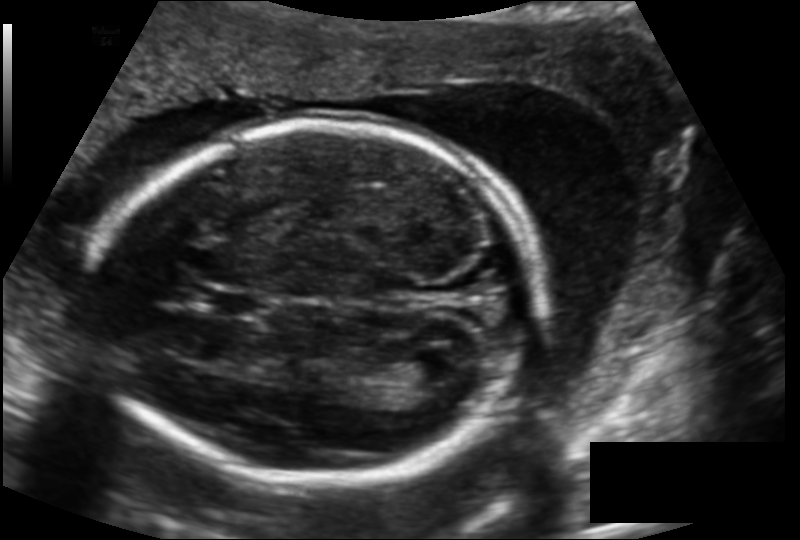
Fetal head ultrasound. Image width: 114.6 mm. Locate the lateral ventricle.

Lateral ventricle: [389,341,460,397]